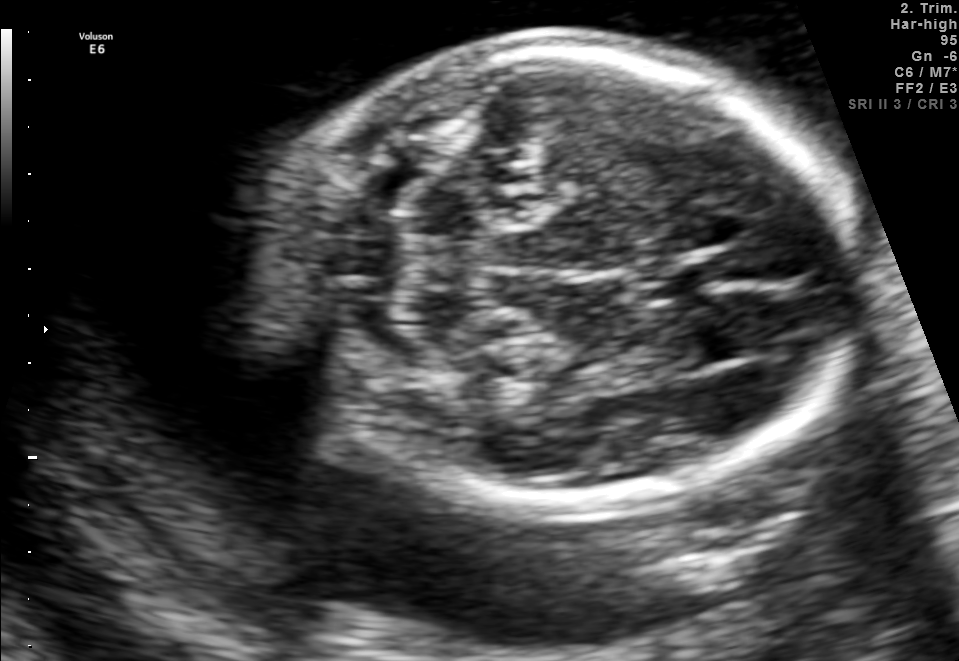
In this fetal brain, trans-cerebellum plane, give bounding boxes for the head outline, cavum septum pellucidum (CSP), and lateral ventricle (LV), where visible.

Head: [254,44,861,511]